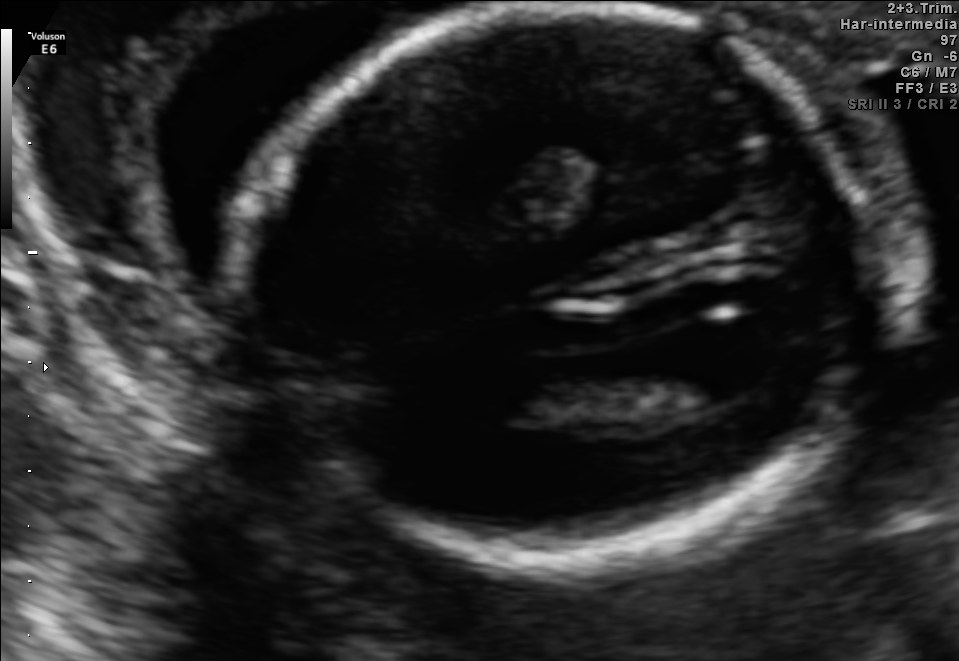
Fetal brain, trans-ventricular plane. Where is the fetal head?

Head bounding box: [227,4,884,579]